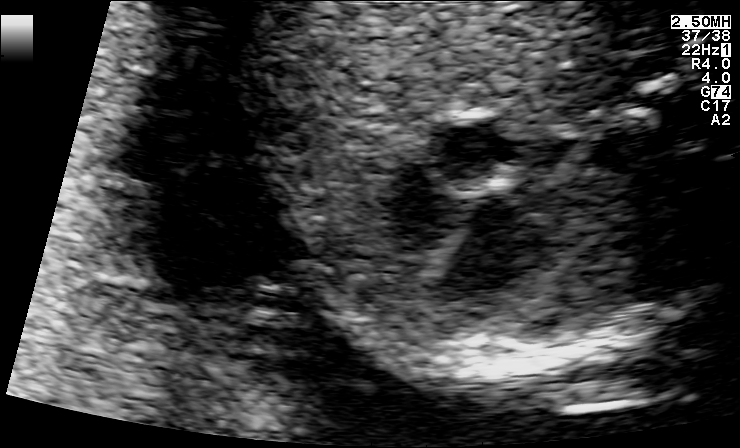
Which standard ultrasound plane is shown: fetal abdomen, fetal brain, fetal femur, fetal thorax, maternal cervix, or other? If it's fetal brain and one of the three standard brain planes (trans-thalamic, trans-cerebellum, trans-ventricular), name which.

Fetal thorax